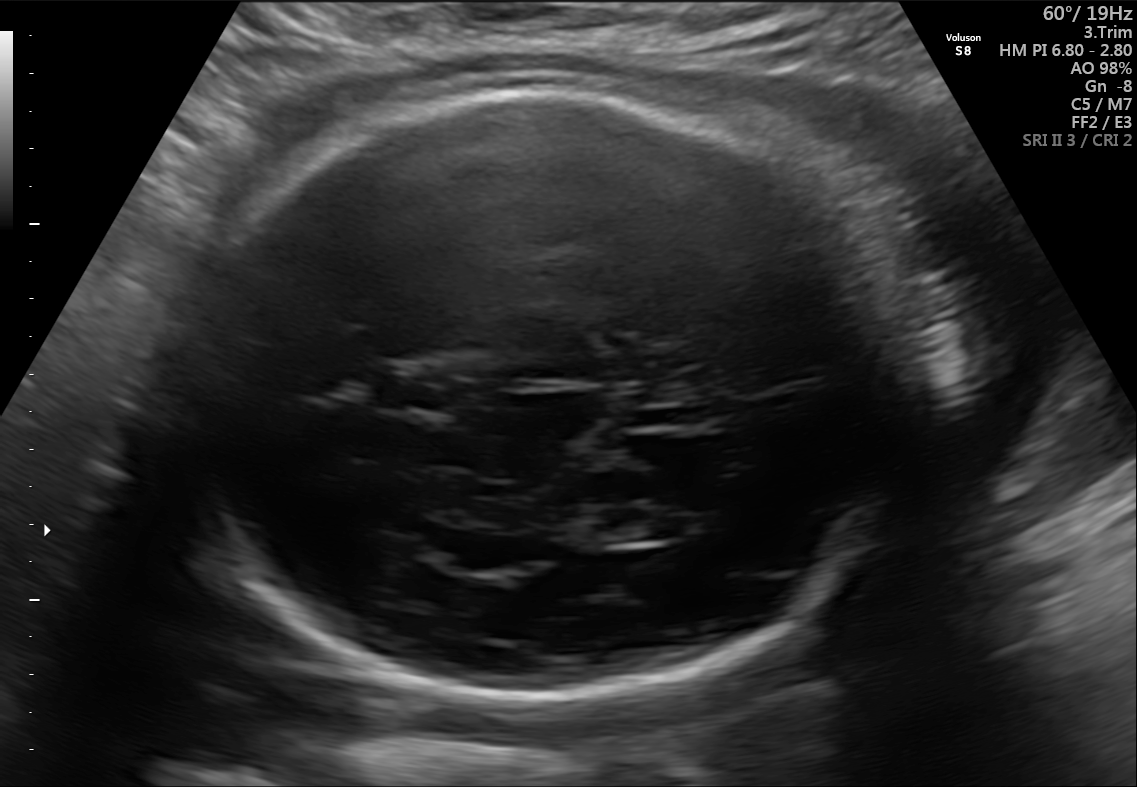
Fetal brain, trans-thalamic plane. Locate the fetal head.

Head: [165,81,906,692]